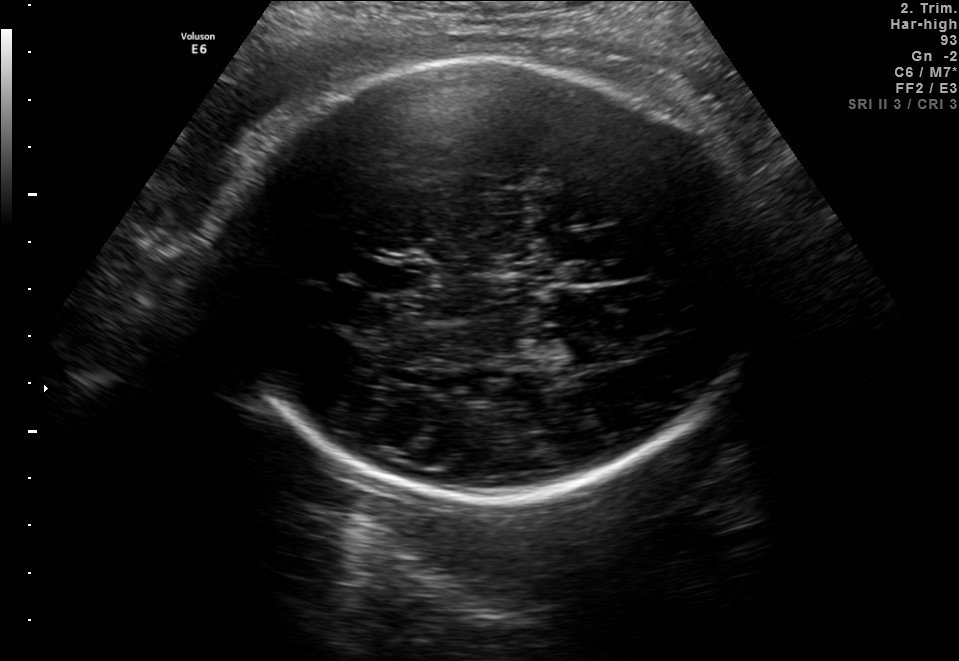
In this fetal brain, trans-thalamic plane, give the bounding box of the fetal head.

[215,58,758,491]